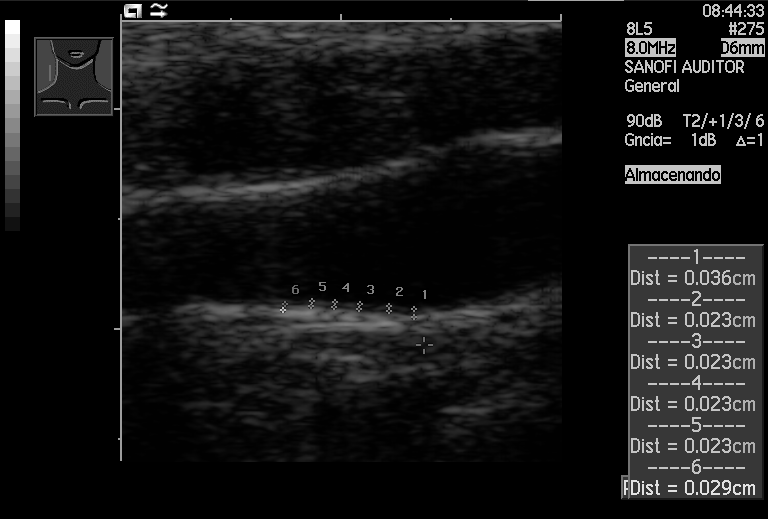
Which standard ultrasound plane is shown: fetal abdomen, fetal brain, fetal femur, fetal thorax, maternal cervix, or other? If it's fetal brain and one of the three standard brain planes (trans-thalamic, trans-cerebellum, trans-ventricular), name which.

Other